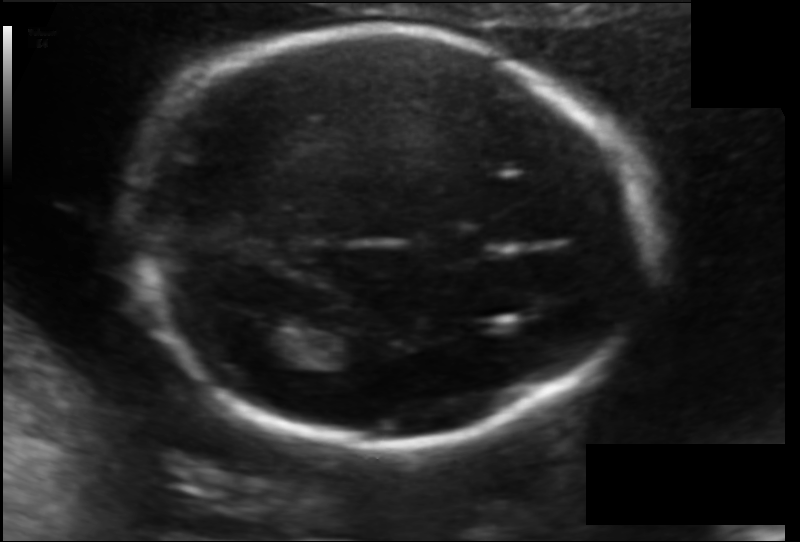
In this fetal head ultrasound, give the bounding box of the lateral ventricle. Image width: 91.4 mm.

[240,326,297,367]